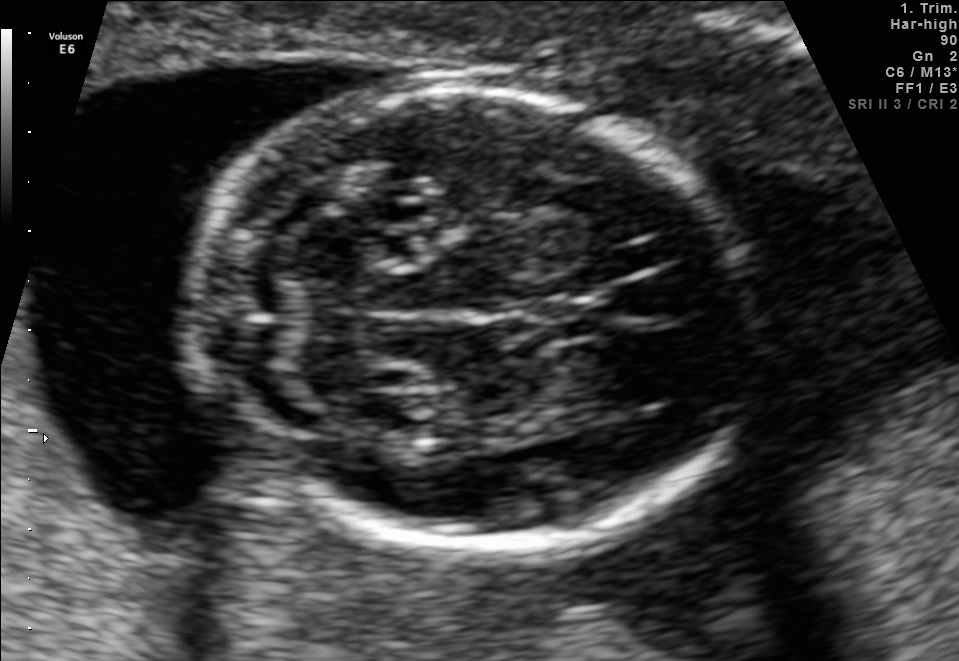
Fetal brain, trans-cerebellum plane. Locate the fetal head.

Head: [187,90,758,549]